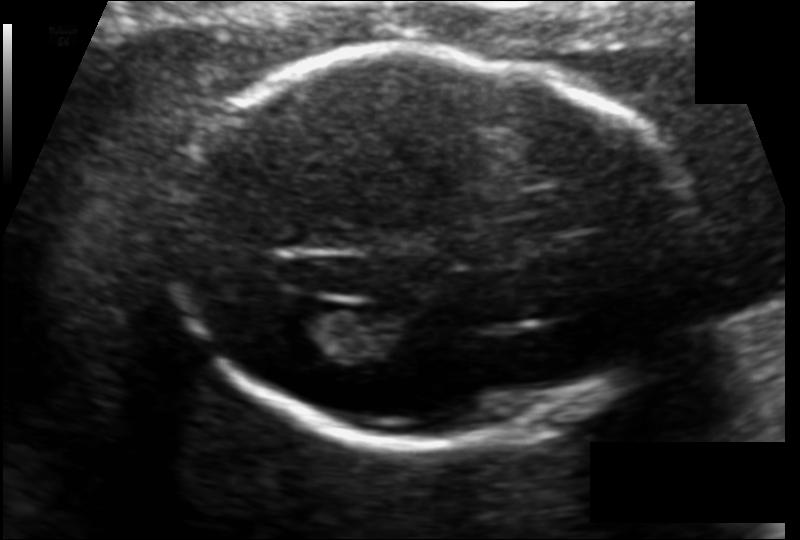
Estimate the fetal head circumference from this 2D ultrasound. Image width: 96.2 mm.

Head circumference: 181.0 mm.